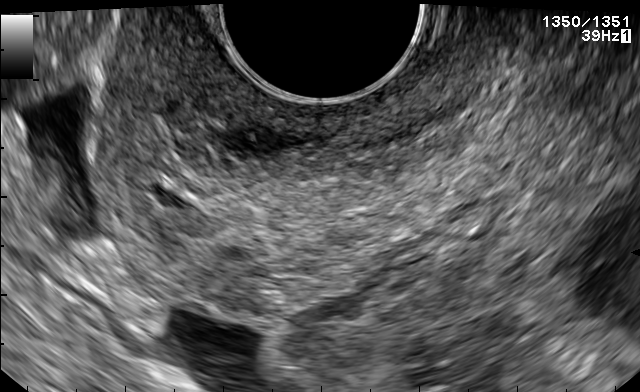
Identify the standard plane in this ultrasound image: fetal abdomen, fetal brain, fetal femur, fetal thorax, maternal cervix, or other. If it's fetal brain and one of the three standard brain planes (trans-thalamic, trans-cerebellum, trans-ventricular), name which.

Maternal cervix